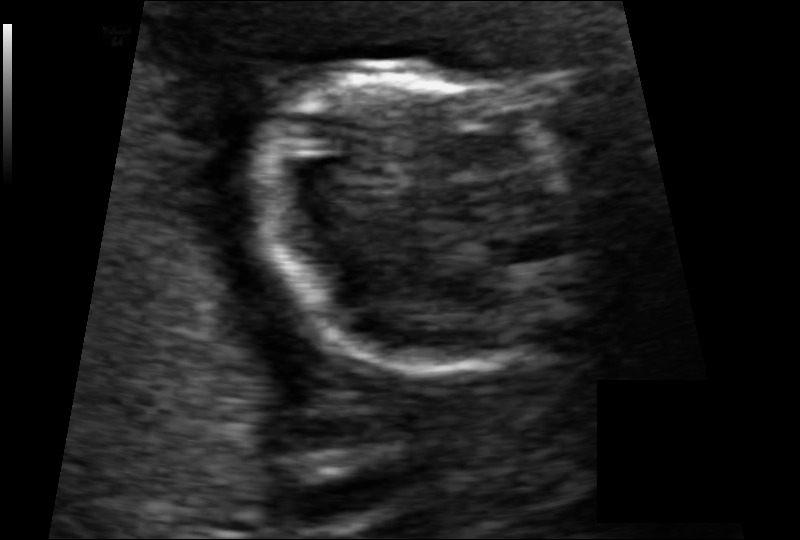
Fetal head ultrasound. Image width: 62.3 mm. Locate the fetal head and, if visible, the cavum septum pellucidum (CSP) and lateral ventricle (LV). Give bounding boxes as [x1,y1,x2,y2].

Head: [249,60,580,373]